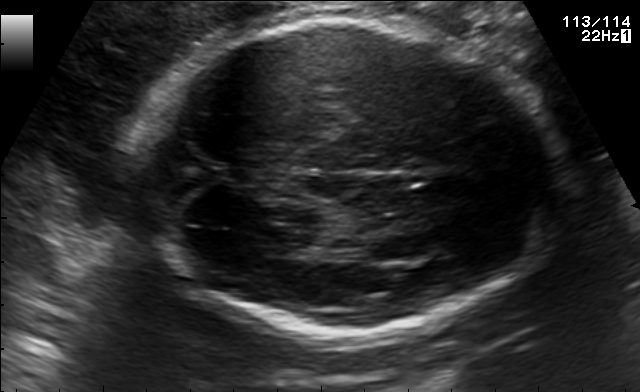
Fetal brain, trans-thalamic plane. Where is the fetal head?

Head bounding box: [140,21,564,334]